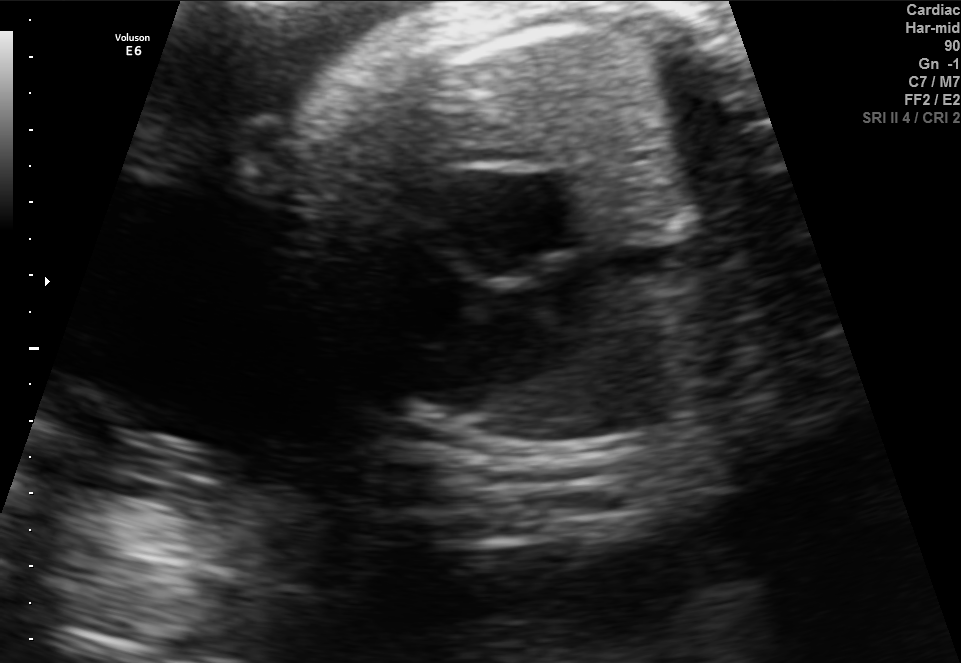
Identify the standard plane in this ultrasound image: fetal abdomen, fetal brain, fetal femur, fetal thorax, maternal cervix, or other. If it's fetal brain and one of the three standard brain planes (trans-thalamic, trans-cerebellum, trans-ventricular), name which.

Fetal thorax